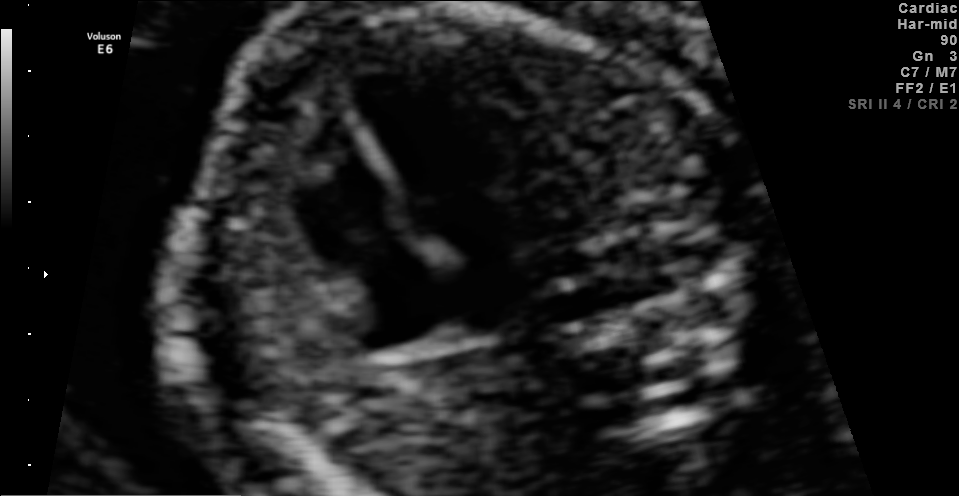
Identify the standard plane in this ultrasound image: fetal abdomen, fetal brain, fetal femur, fetal thorax, maternal cervix, or other. If it's fetal brain and one of the three standard brain planes (trans-thalamic, trans-cerebellum, trans-ventricular), name which.

Fetal thorax